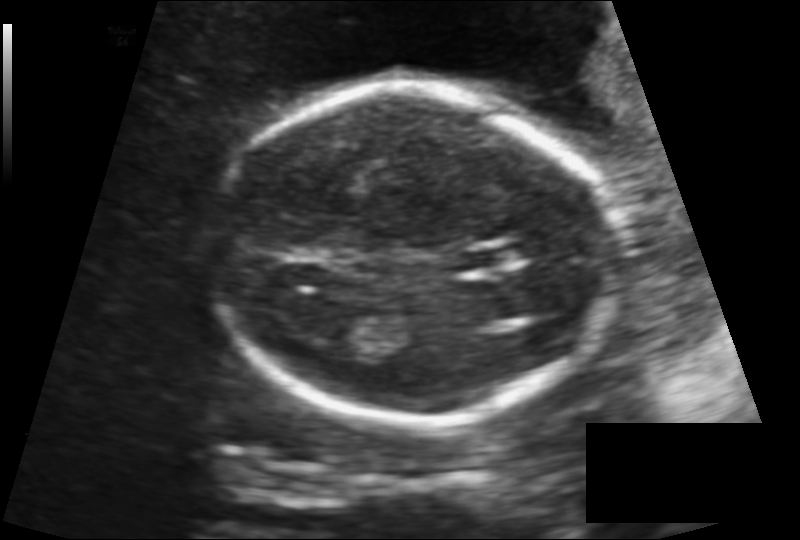
In this fetal head ultrasound, give the bounding box of the cavum septum pellucidum. Image width: 110.1 mm.

[456,241,522,275]